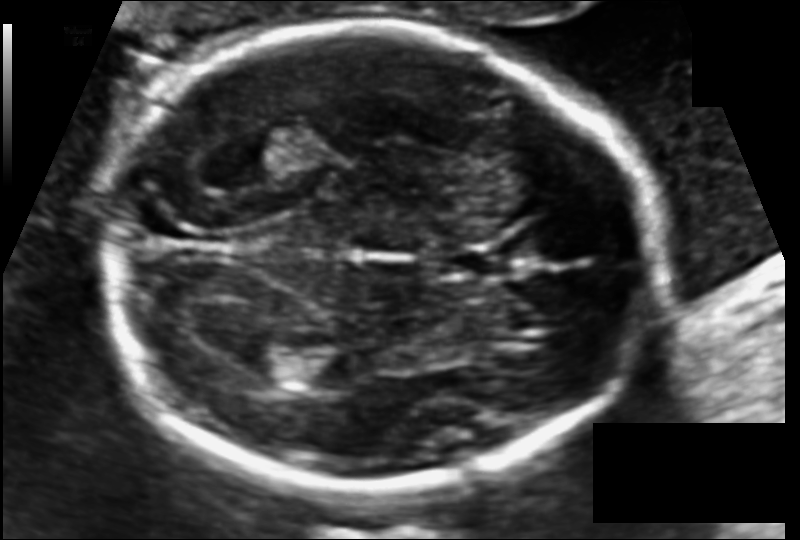
What is the fetal head circumference? Image width is 87.7 mm.

179.6 mm